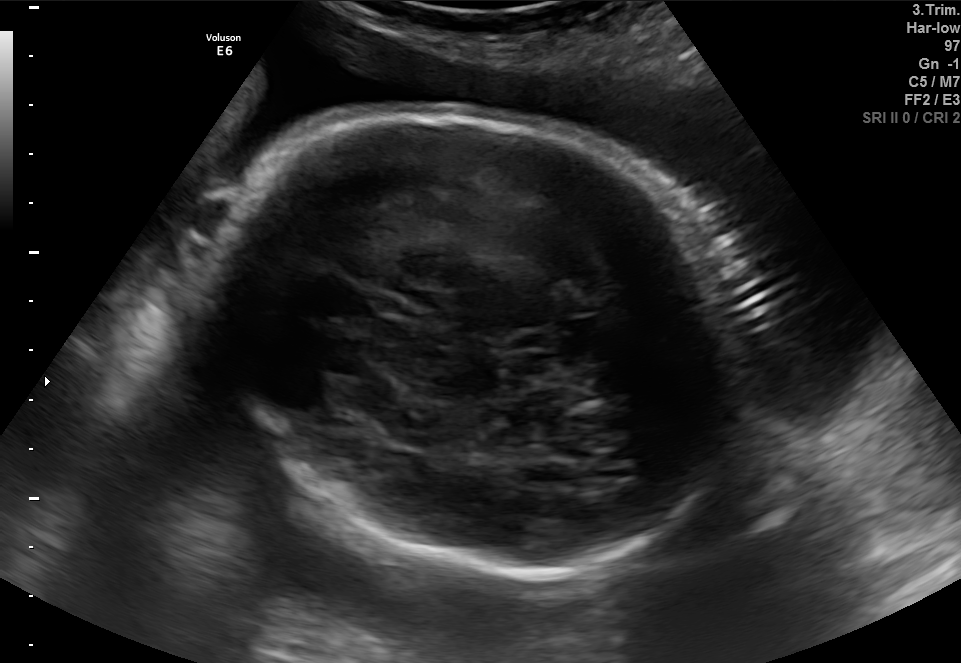
Fetal brain, trans-thalamic plane. Give [x1,y1,x2,y2] bounding boxes for each visible structure among: fetal head, CSP, LV.

Head: [190,107,763,578]